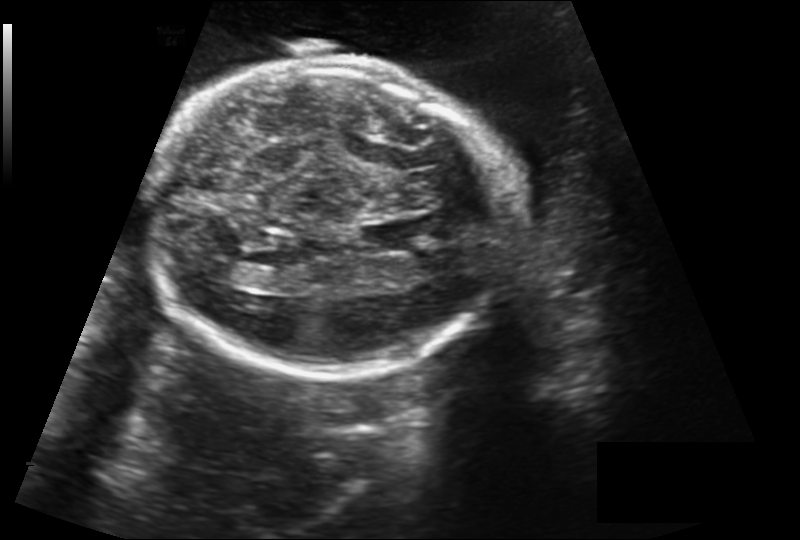
From this fetal ultrasound, estimate the head circumference (image width 169.6 mm).

Head circumference: 231.6 mm.